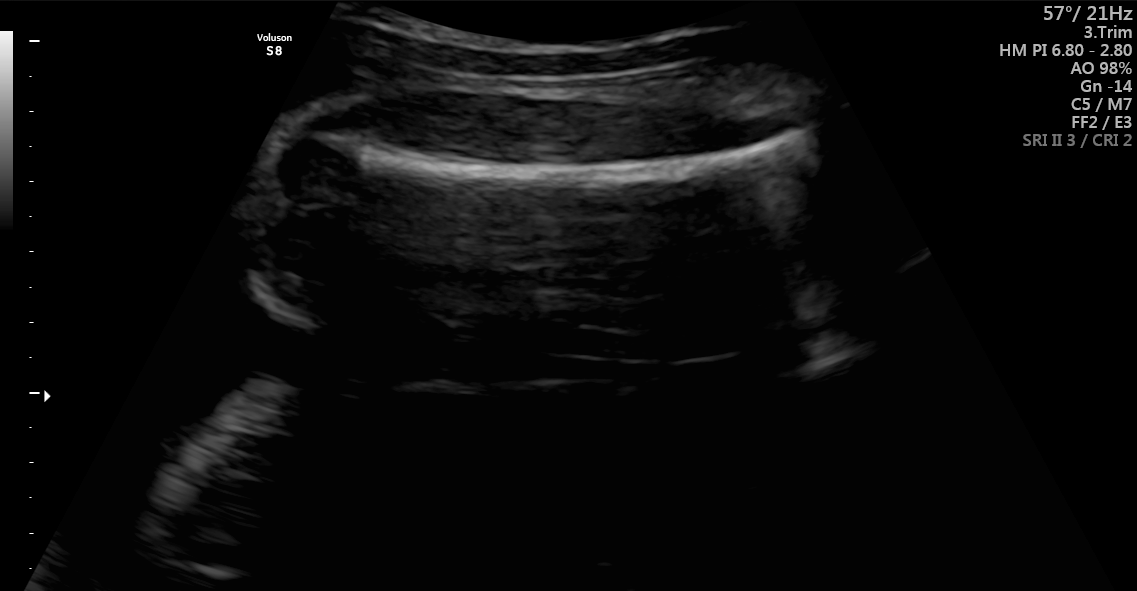
Which standard ultrasound plane is shown: fetal abdomen, fetal brain, fetal femur, fetal thorax, maternal cervix, or other? If it's fetal brain and one of the three standard brain planes (trans-thalamic, trans-cerebellum, trans-ventricular), name which.

Fetal femur